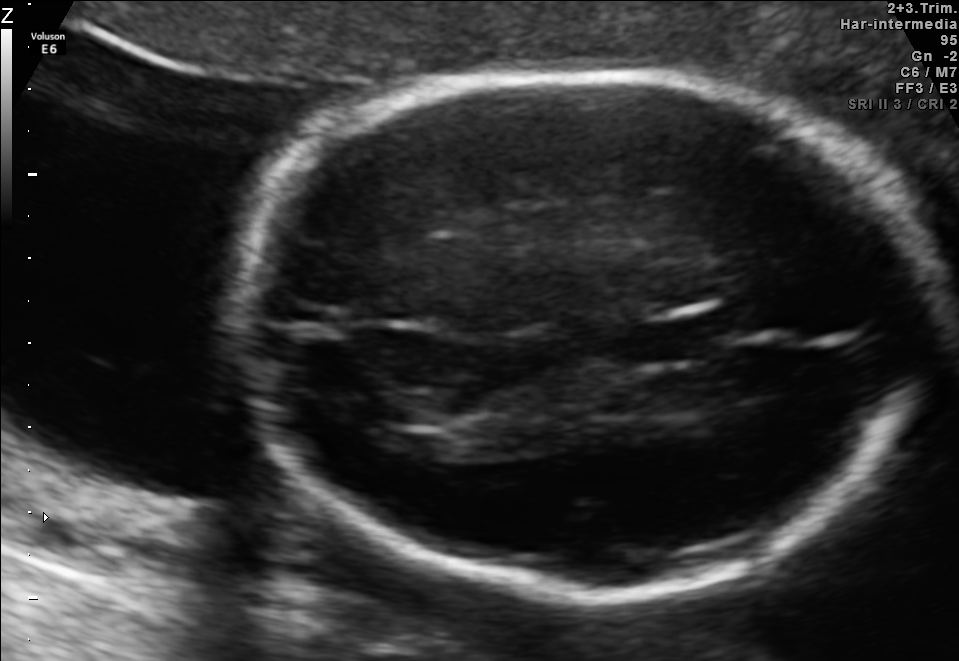
In this fetal brain, trans-thalamic plane, give the bounding box of the cavum septum pellucidum.

[631,312,725,369]